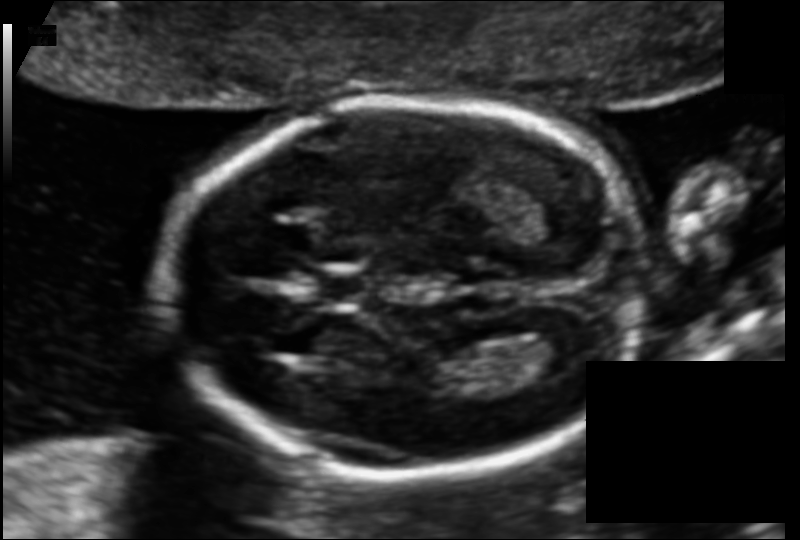
Measure the fetal head circumference shown in this ultrasound image. Image width: 87.9 mm.

Head circumference: 154.4 mm.